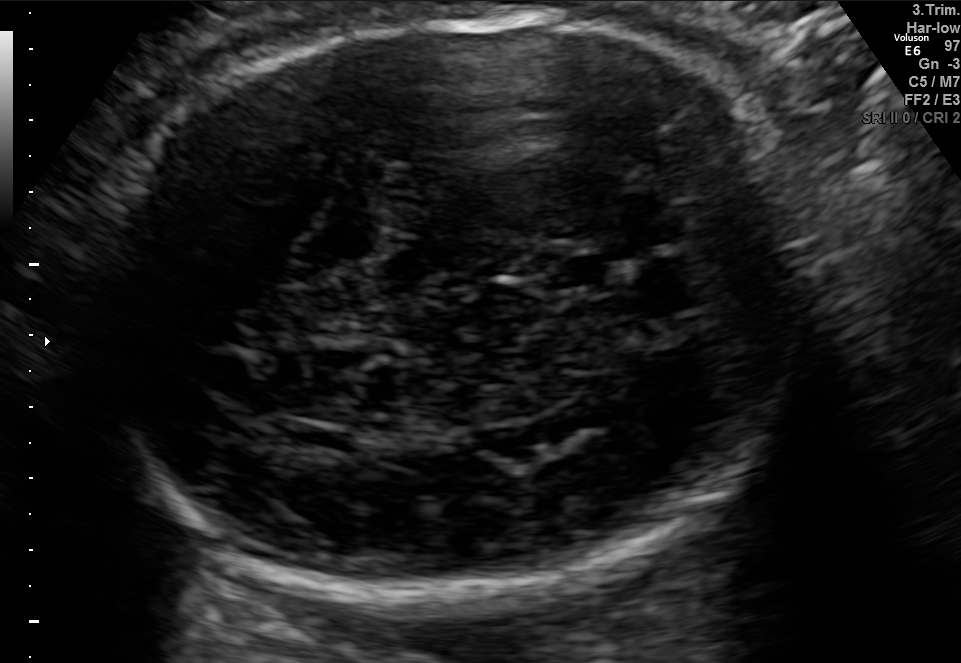
Fetal brain, trans-thalamic plane. Locate the fetal head and, if visible, the cavum septum pellucidum (CSP) and lateral ventricle (LV). Give bounding boxes as [x1,y1,x2,y2].

Head: [86,8,815,585]
CSP: [547,253,607,291]
Lateral ventricle: [283,417,351,460]